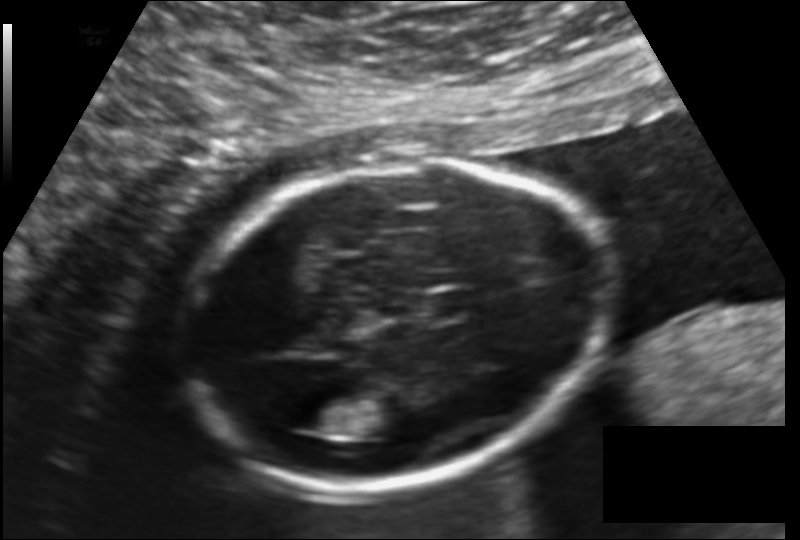
In this fetal head ultrasound, give the bounding box of the cavum septum pellucidum. Image width: 112.0 mm.

[424,286,478,321]